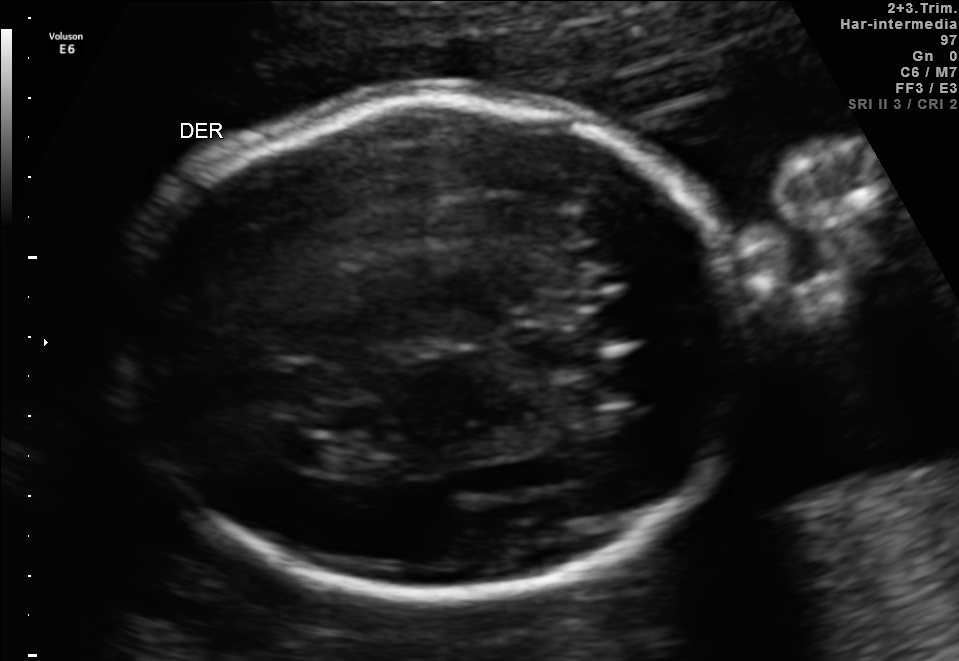
In this fetal brain, trans-ventricular plane, give the bounding box of the fetal head.

[105,86,770,603]